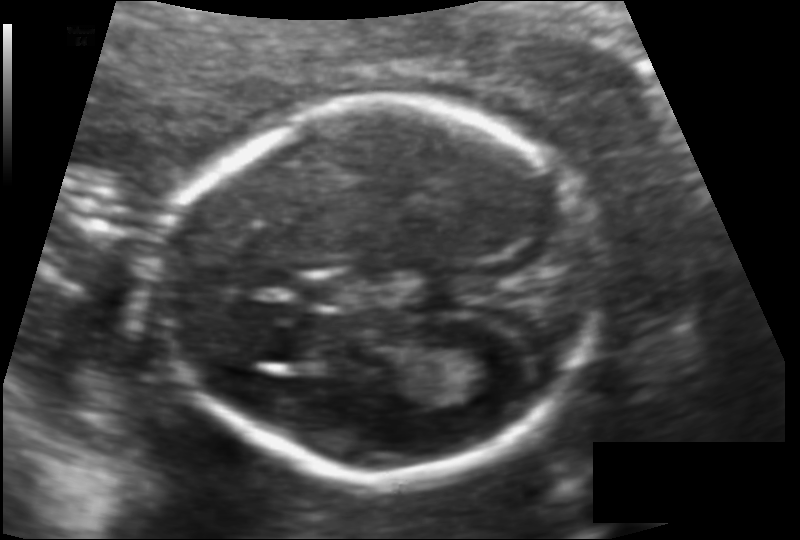
Fetal head ultrasound. Image width: 90.5 mm. Locate the cavum septum pellucidum.

CSP: [295,276,357,307]